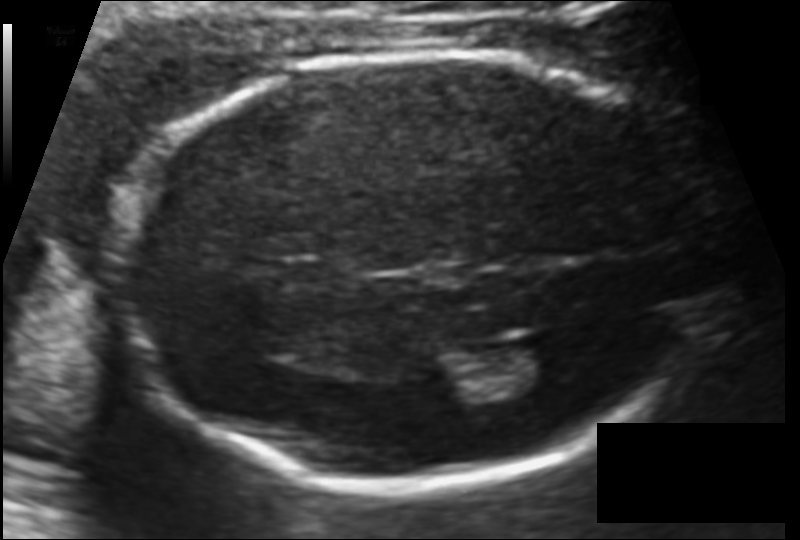
Measure the fetal head circumference shown in this ultrasound image. Image width: 91.0 mm.

Head circumference: 190.9 mm.